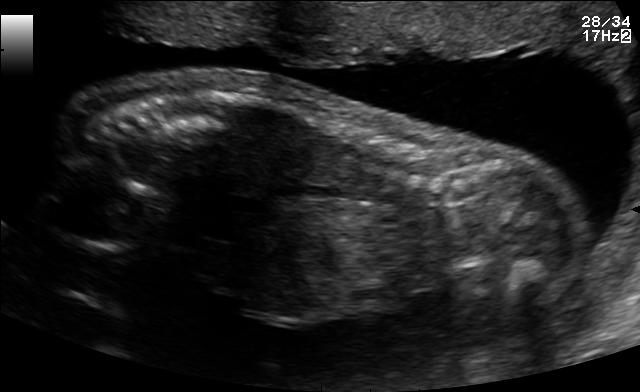
This is a 2D ultrasound frame. Does it show fetal abdomen, fetal brain, fetal femur, fetal thorax, maternal cervix, or other? If it's fetal brain and one of the three standard brain planes (trans-thalamic, trans-cerebellum, trans-ventricular), name which.

Other